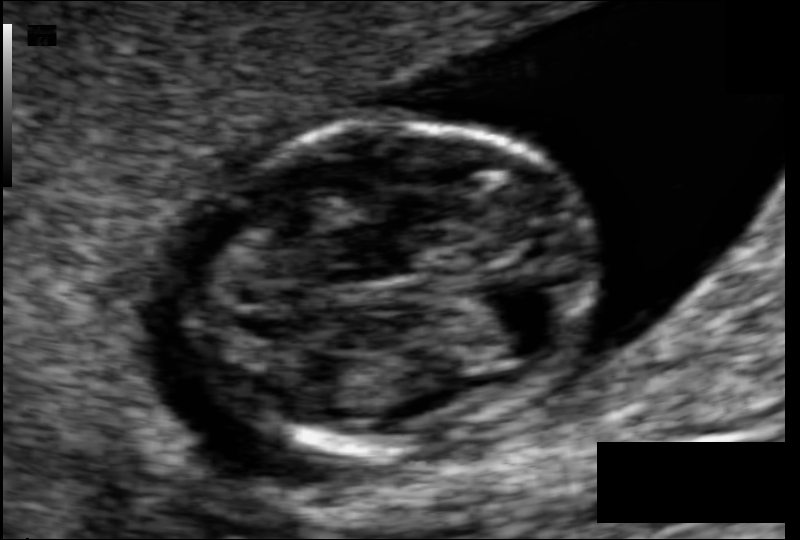
Estimate the fetal head circumference from this 2D ultrasound. Image width: 49.9 mm.

Head circumference: 76.3 mm.